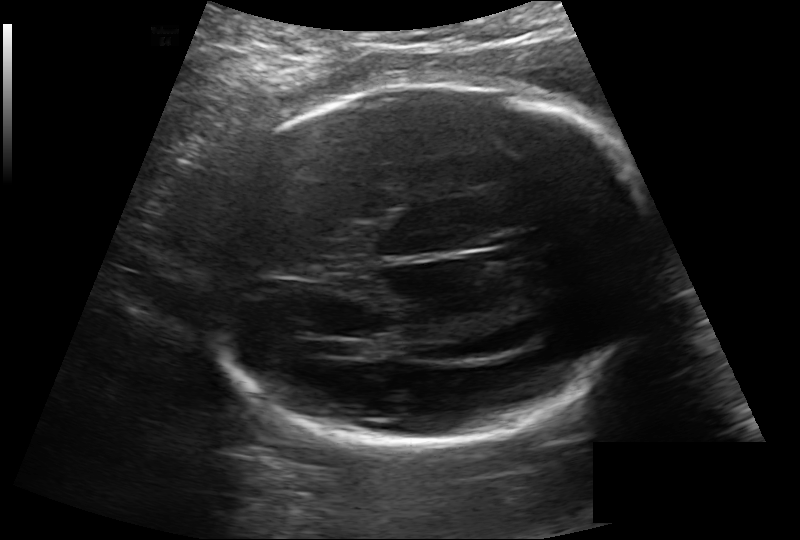
From this fetal ultrasound, estimate the head circumference (image width 151.0 mm).

Head circumference: 247.1 mm.